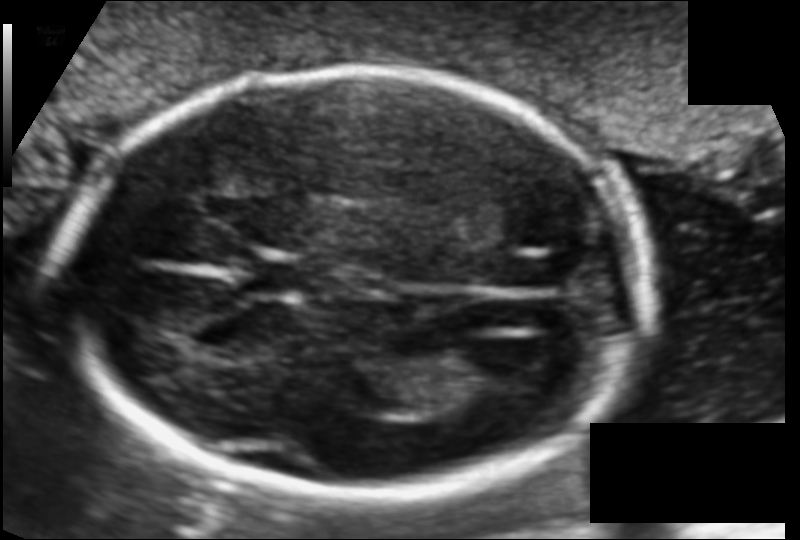
Estimate the fetal head circumference from this 2D ultrasound. Image width: 87.9 mm.

Head circumference: 179.6 mm.